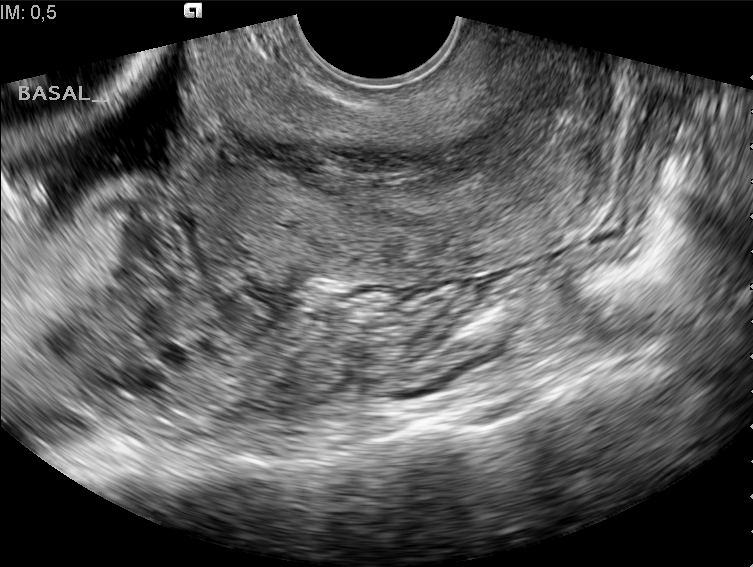
This is a 2D ultrasound frame. Does it show fetal abdomen, fetal brain, fetal femur, fetal thorax, maternal cervix, or other? If it's fetal brain and one of the three standard brain planes (trans-thalamic, trans-cerebellum, trans-ventricular), name which.

Maternal cervix